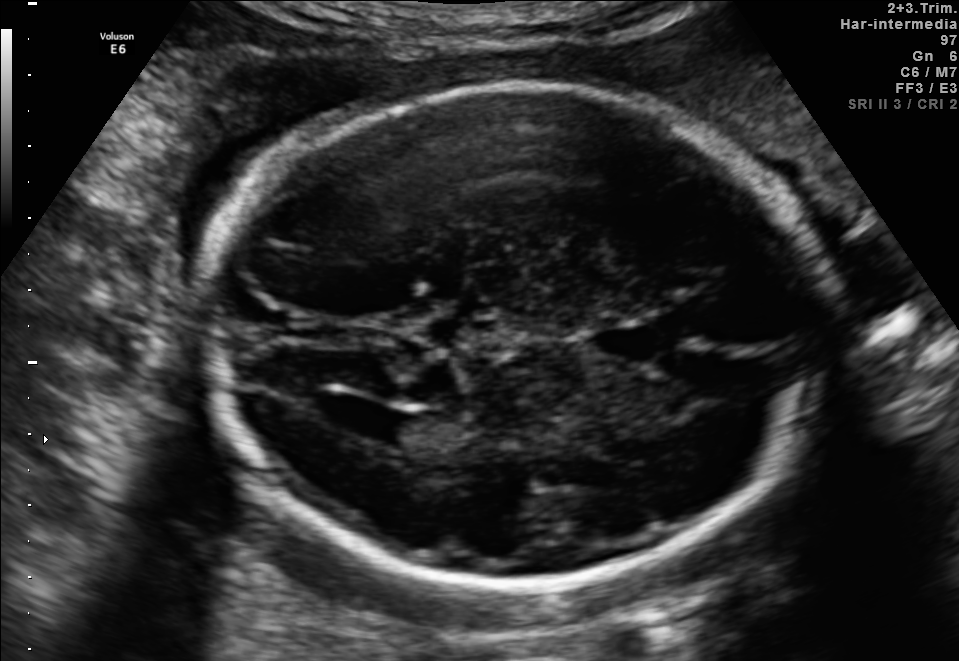
Fetal brain, trans-ventricular plane. Locate the lateral ventricle.

Lateral ventricle: [329,394,418,451]